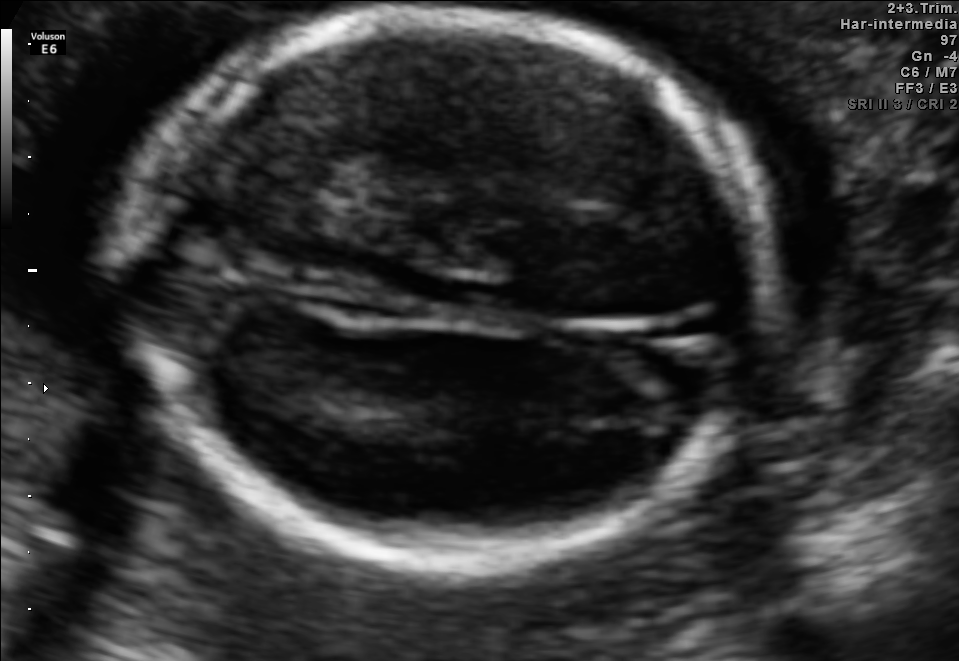
In this fetal brain, trans-thalamic plane, give the bounding box of the fetal head.

[130,16,763,555]